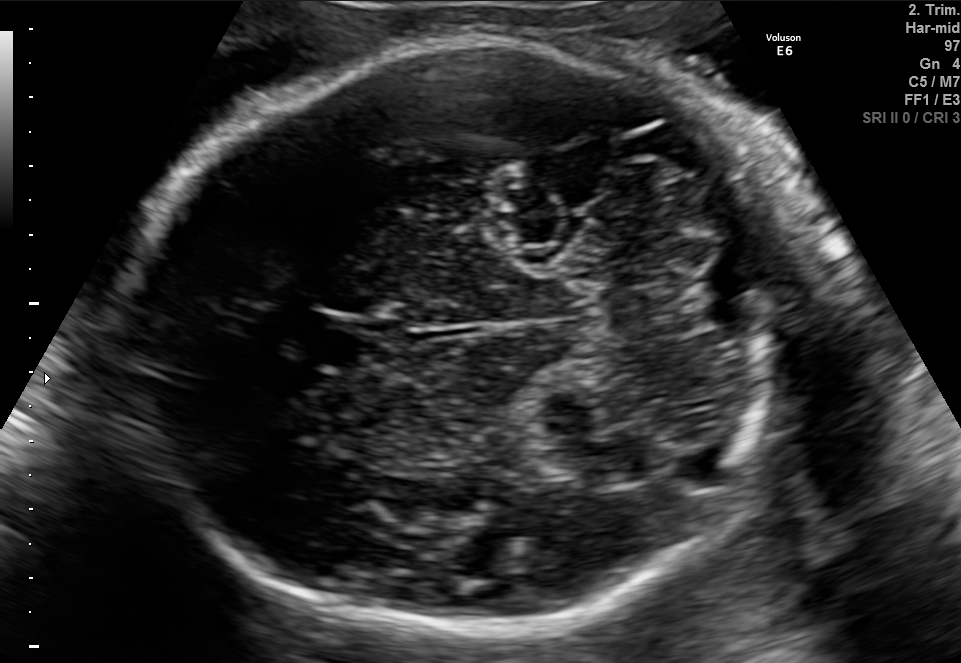
In this fetal brain, trans-cerebellum plane, give the bounding box of the fetal head.

[135,43,782,636]